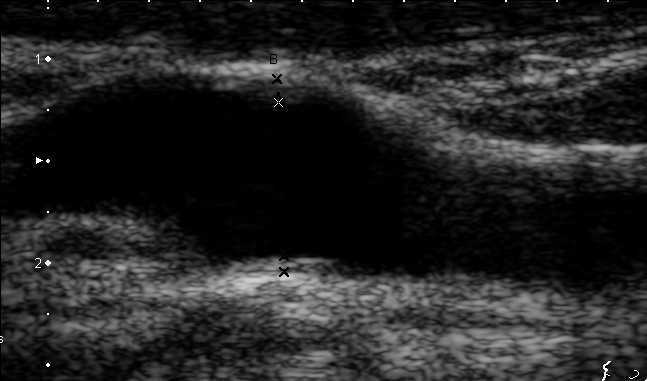
Identify the standard plane in this ultrasound image: fetal abdomen, fetal brain, fetal femur, fetal thorax, maternal cervix, or other. If it's fetal brain and one of the three standard brain planes (trans-thalamic, trans-cerebellum, trans-ventricular), name which.

Other